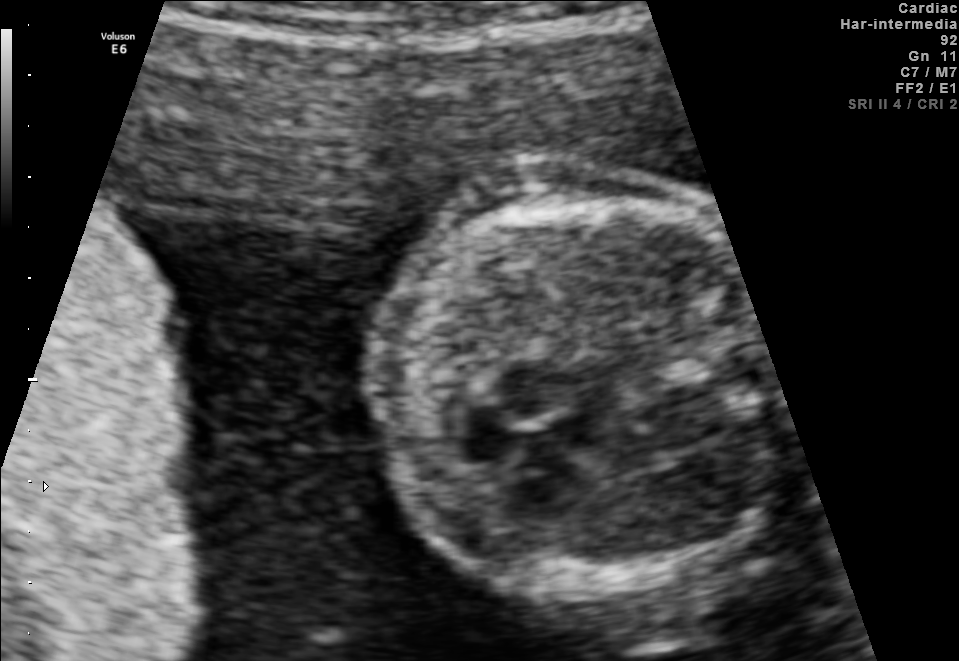
Classify this ultrasound image as one of these — fetal abdomen, fetal brain, fetal femur, fetal thorax, maternal cervix, or other. If it's fetal brain and one of the three standard brain planes (trans-thalamic, trans-cerebellum, trans-ventricular), name which.

Fetal thorax